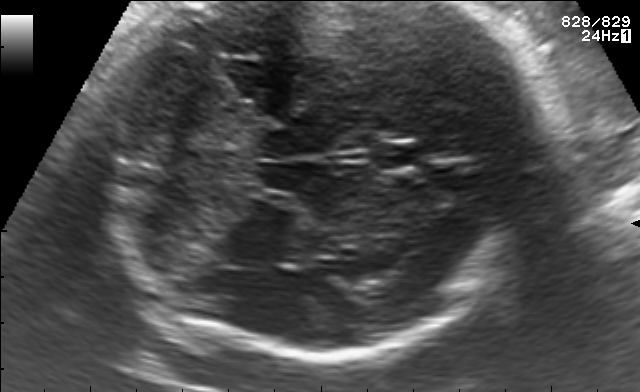
Fetal brain, trans-cerebellum plane. Locate the fetal head and, if visible, the cavum septum pellucidum (CSP) and lateral ventricle (LV). Give bounding boxes as [x1,y1,x2,y2].

Head: [115,2,557,356]
CSP: [372,140,420,171]